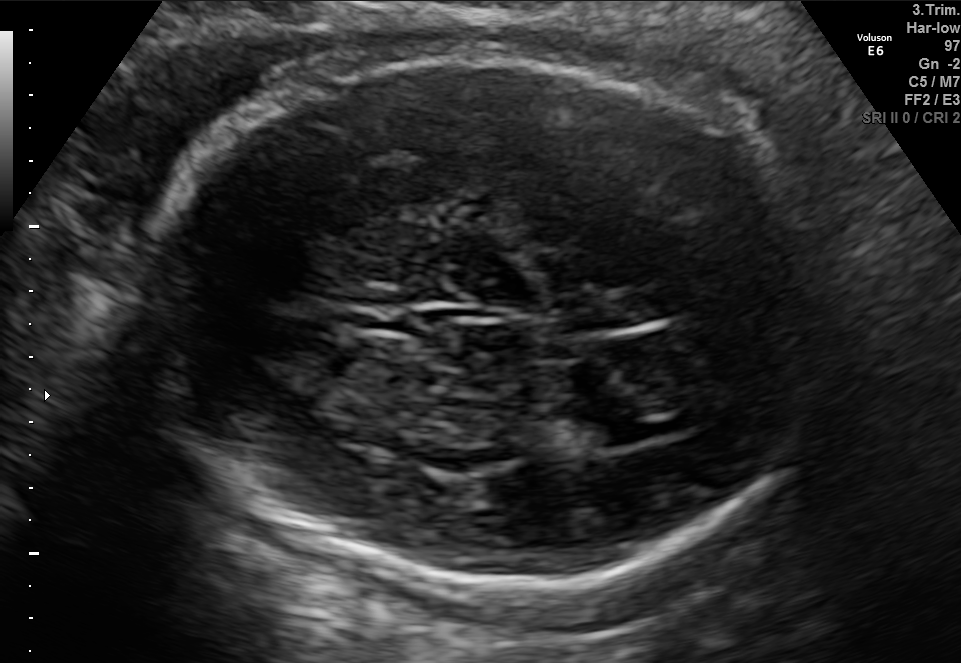
In this fetal brain, trans-ventricular plane, give the bounding box of the fetal head.

[141,51,838,590]